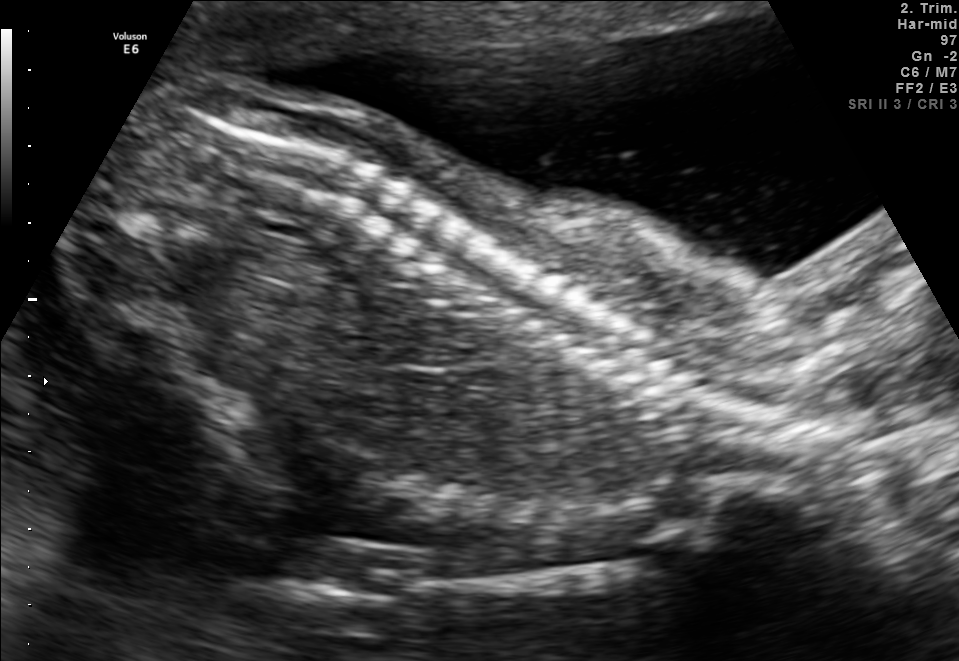
Classify this ultrasound image as one of these — fetal abdomen, fetal brain, fetal femur, fetal thorax, maternal cervix, or other. If it's fetal brain and one of the three standard brain planes (trans-thalamic, trans-cerebellum, trans-ventricular), name which.

Other